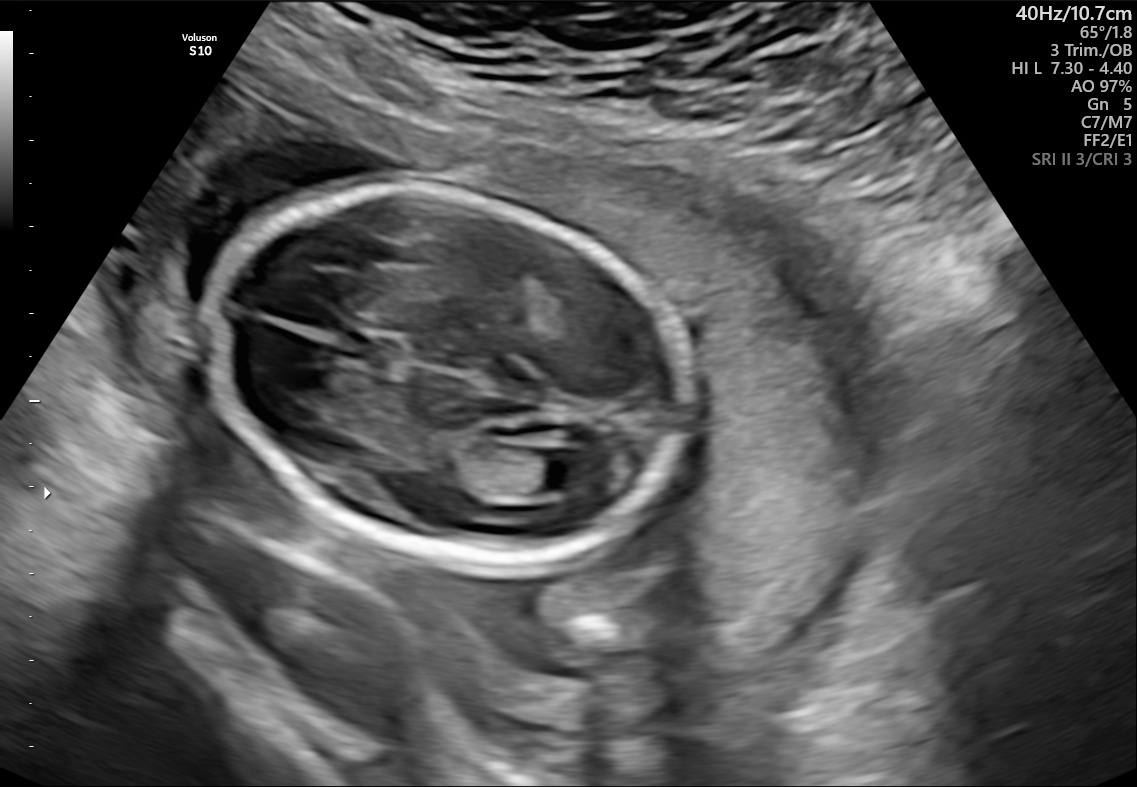
Fetal brain, trans-ventricular plane. Where is the fetal head?

Head bounding box: [205,183,692,566]